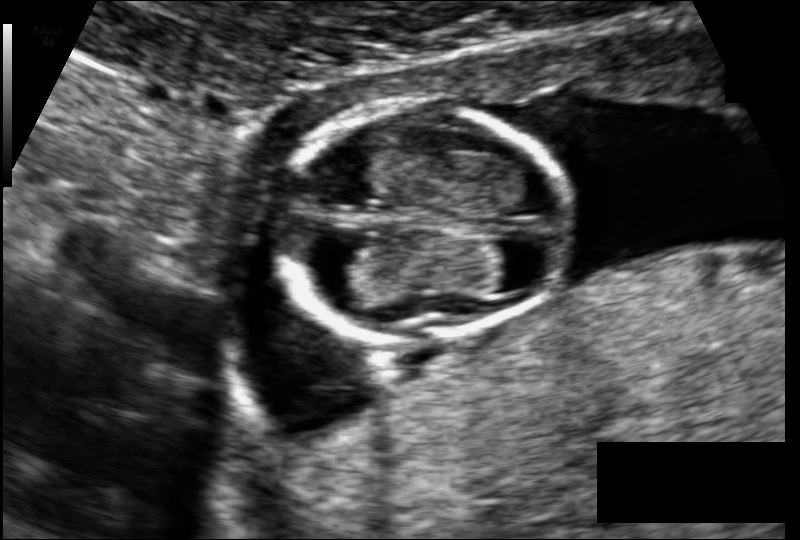
Fetal head ultrasound. Image width: 78.5 mm. Where is the fetal head?

Head bounding box: [275,105,576,337]